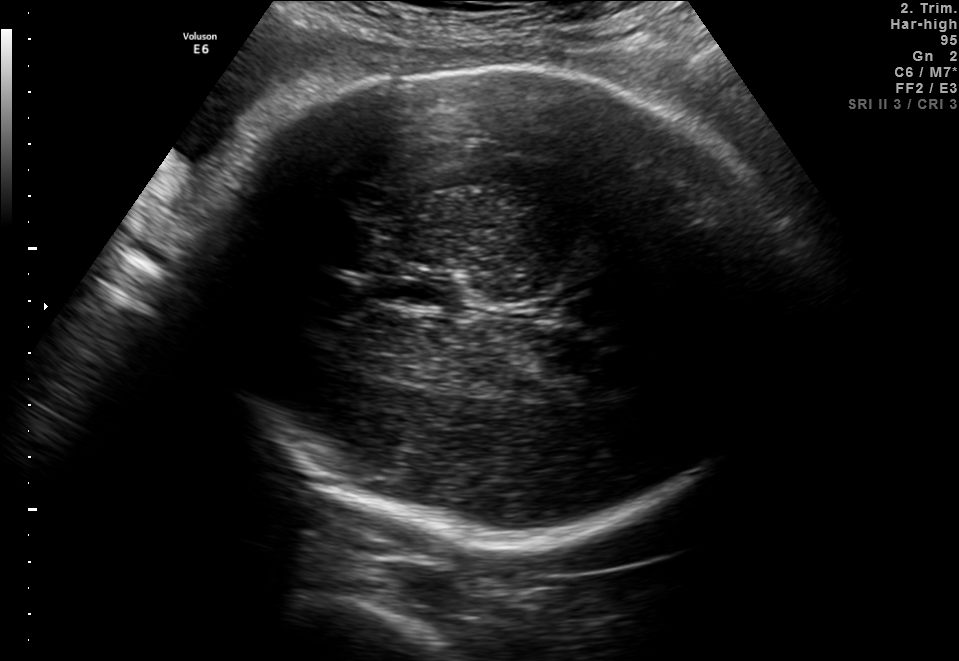
Fetal brain, trans-thalamic plane. Locate the fetal head and, if visible, the cavum septum pellucidum (CSP) and lateral ventricle (LV). Give bounding boxes as [x1,y1,x2,y2].

Head: [198,67,781,542]
CSP: [381,266,463,310]